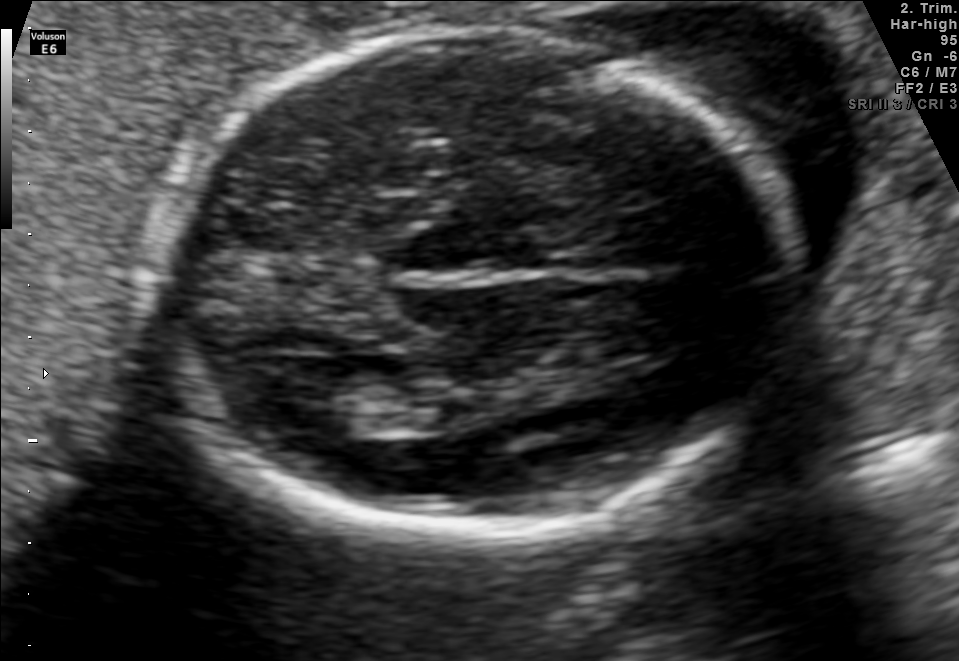
Fetal brain, trans-thalamic plane. Where is the lateral ventricle?

Lateral ventricle bounding box: [276,376,387,438]